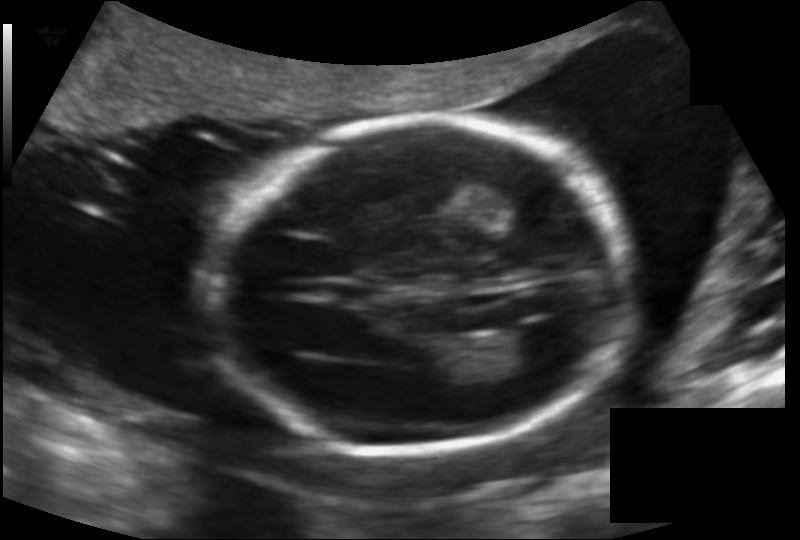
Fetal head ultrasound. Image width: 113.7 mm. Where is the lateral ventricle?

Lateral ventricle bounding box: [496,318,569,376]